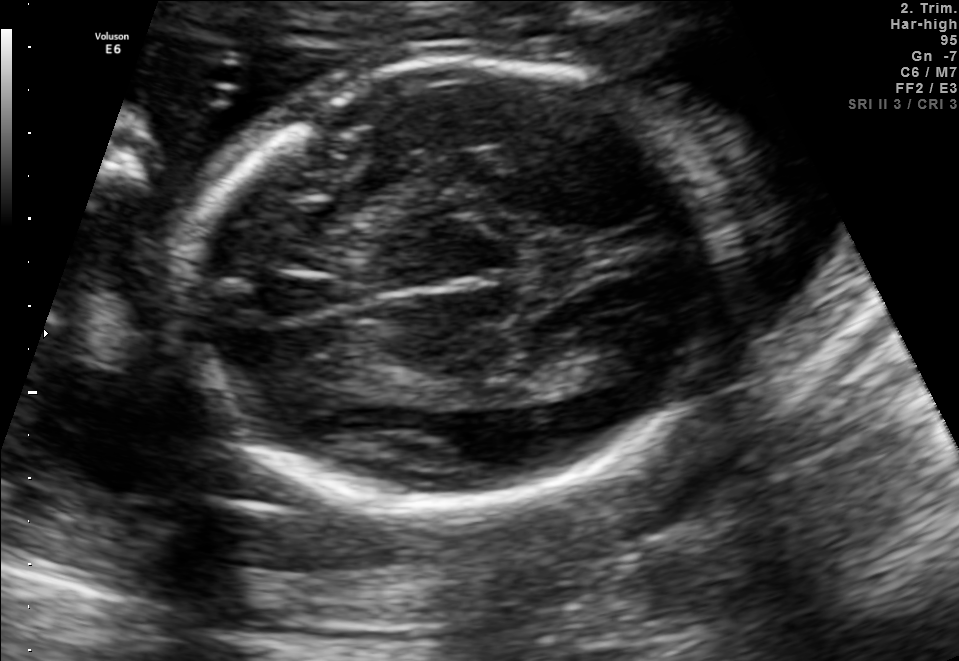
Fetal brain, trans-thalamic plane. Locate the fetal head.

Head: [182,56,719,507]